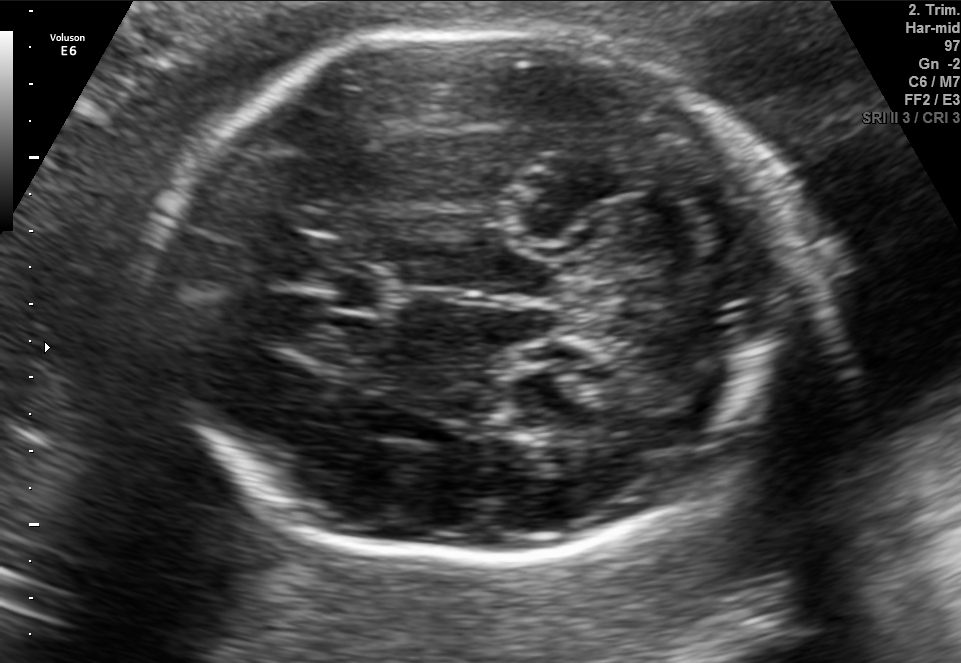
Fetal brain, trans-cerebellum plane. Where is the cavum septum pellucidum?

CSP bounding box: [324,268,400,318]